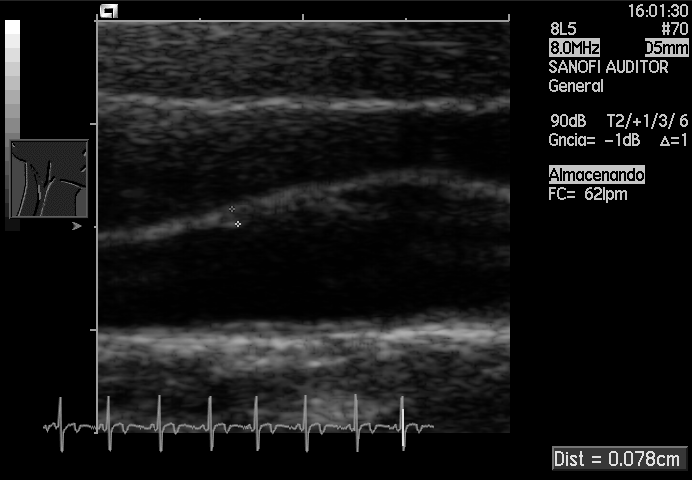
Classify this ultrasound image as one of these — fetal abdomen, fetal brain, fetal femur, fetal thorax, maternal cervix, or other. If it's fetal brain and one of the three standard brain planes (trans-thalamic, trans-cerebellum, trans-ventricular), name which.

Other